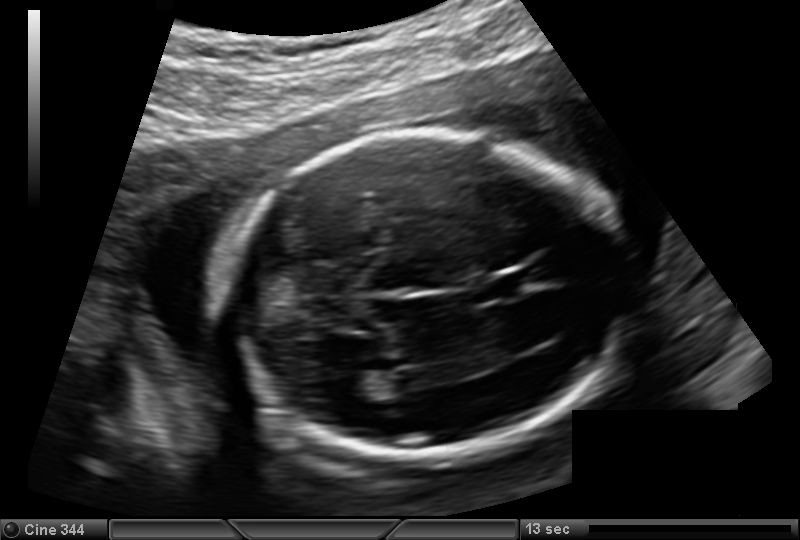
Fetal head ultrasound. Image width: 115.3 mm. Locate the fetal head.

Head: [219,127,632,462]